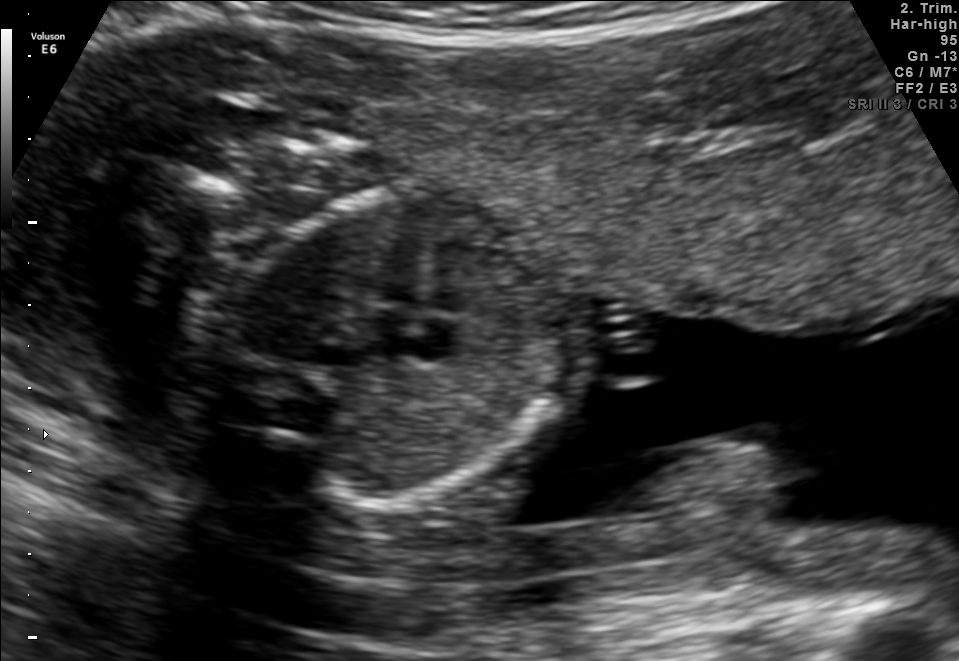
Identify the standard plane in this ultrasound image: fetal abdomen, fetal brain, fetal femur, fetal thorax, maternal cervix, or other. If it's fetal brain and one of the three standard brain planes (trans-thalamic, trans-cerebellum, trans-ventricular), name which.

Fetal thorax